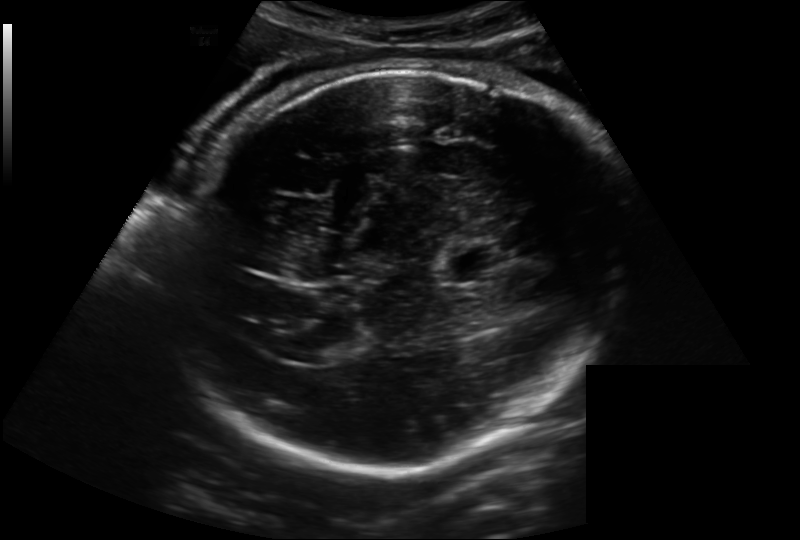
Fetal head ultrasound. Image width: 177.2 mm. Locate the fetal head and, if visible, the cavum septum pellucidum (CSP) and lateral ventricle (LV). Give bounding boxes as [x1,y1,x2,y2].

Head: [165,69,626,467]
CSP: [441,240,506,288]
Lateral ventricle: [293,339,336,365]